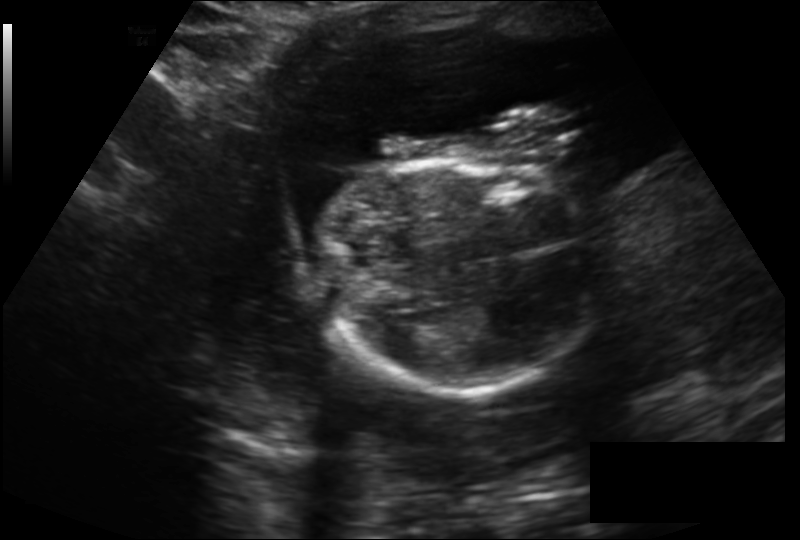
Fetal head ultrasound. Image width: 155.8 mm. Locate the fetal head.

Head: [320,158,596,395]